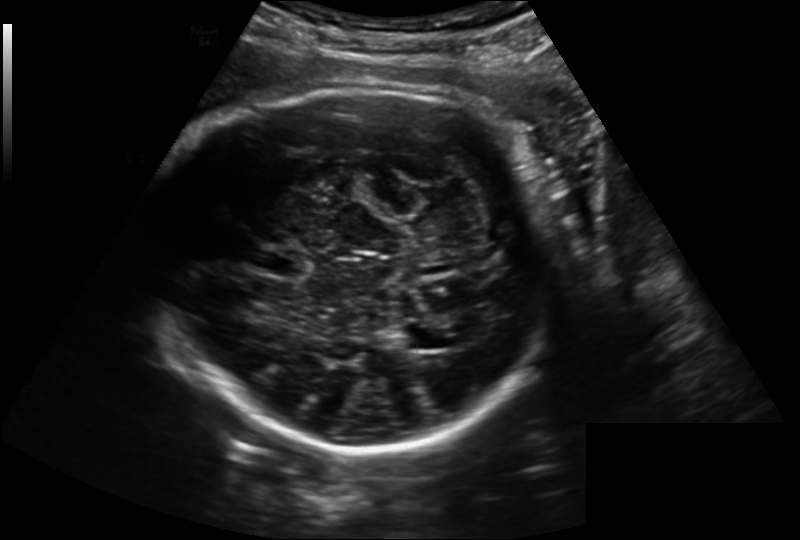
Fetal head ultrasound. Image width: 177.2 mm. Locate the fetal head and, if visible, the cavum septum pellucidum (CSP) and lateral ventricle (LV). Give bounding boxes as [x1,y1,x2,y2].

Head: [148,80,554,447]
CSP: [251,245,312,284]
Lateral ventricle: [398,327,439,349]